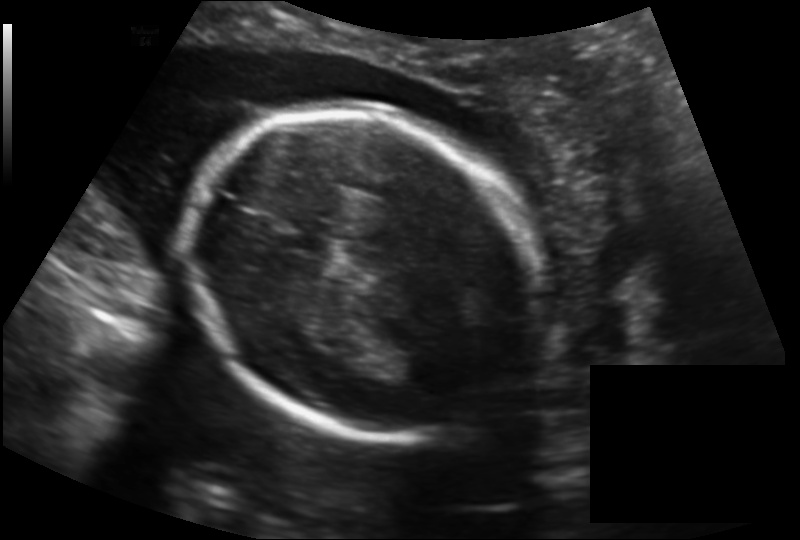
Estimate the fetal head circumference from this 2D ultrasound. Image width: 131.3 mm.

Head circumference: 180.1 mm.